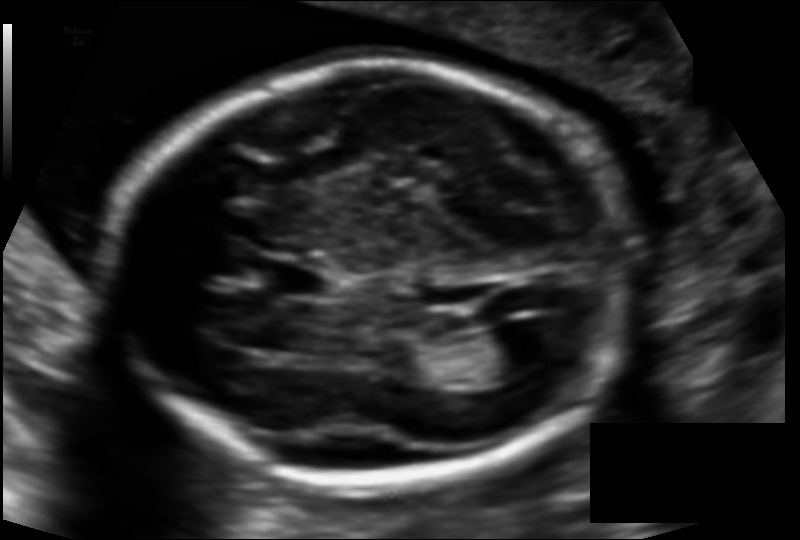
Measure the fetal head circumference shown in this ultrasound image. Image width: 96.7 mm.

Head circumference: 184.4 mm.